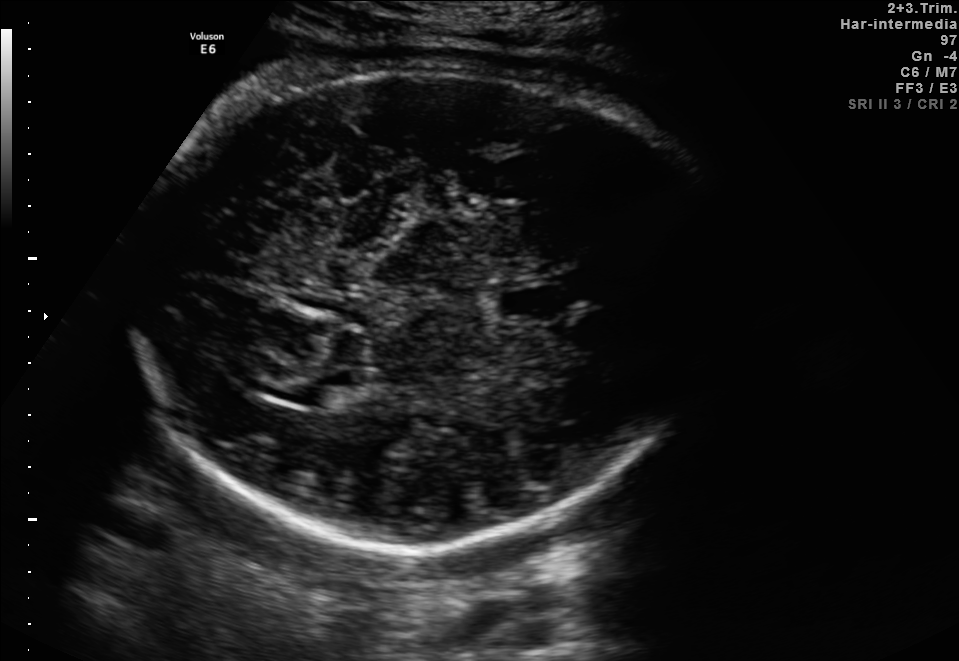
Fetal brain, trans-thalamic plane. Where is the lateral ventricle?

Lateral ventricle bounding box: [257,360,353,415]